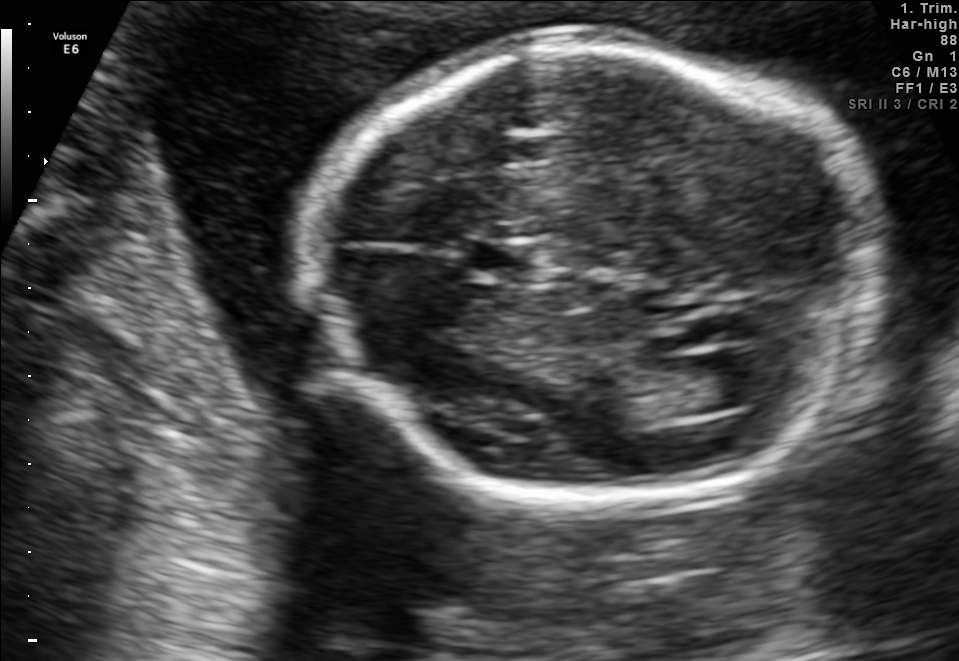
Fetal brain, trans-ventricular plane. Give [x1,y1,x2,y2] bounding boxes for each visible structure among: fetal head, CSP, LV.

Head: [298,35,897,514]
CSP: [471,241,539,282]
Lateral ventricle: [690,340,793,415]